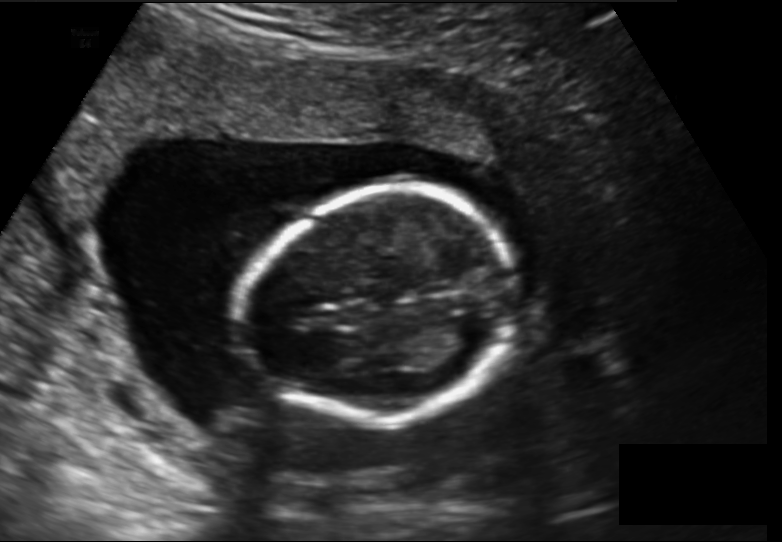
Estimate the fetal head circumference from this 2D ultrasound. Image width: 122.9 mm.

Head circumference: 131.1 mm.